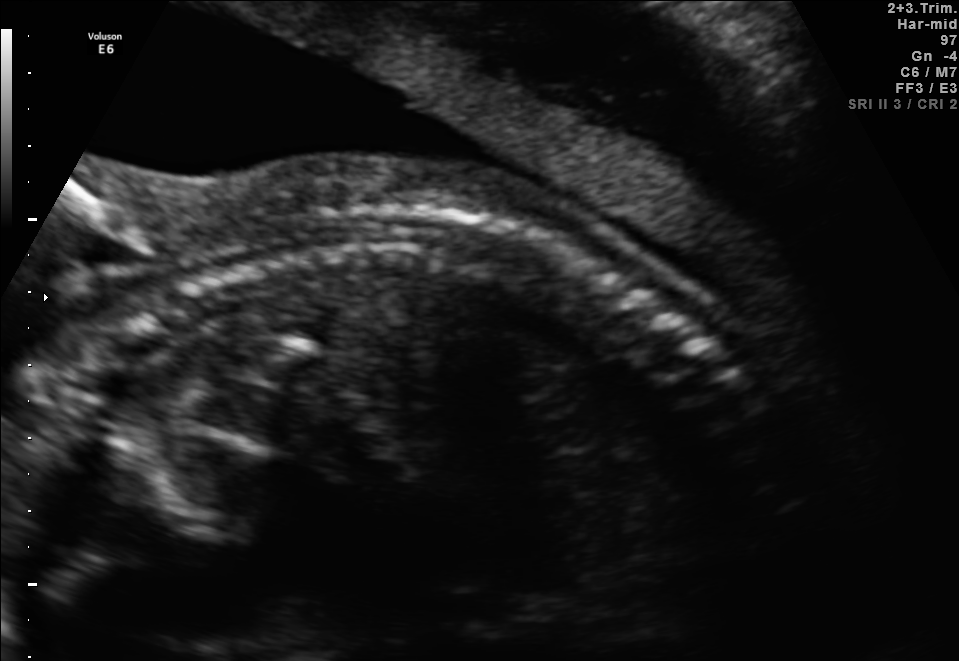
Which standard ultrasound plane is shown: fetal abdomen, fetal brain, fetal femur, fetal thorax, maternal cervix, or other? If it's fetal brain and one of the three standard brain planes (trans-thalamic, trans-cerebellum, trans-ventricular), name which.

Other